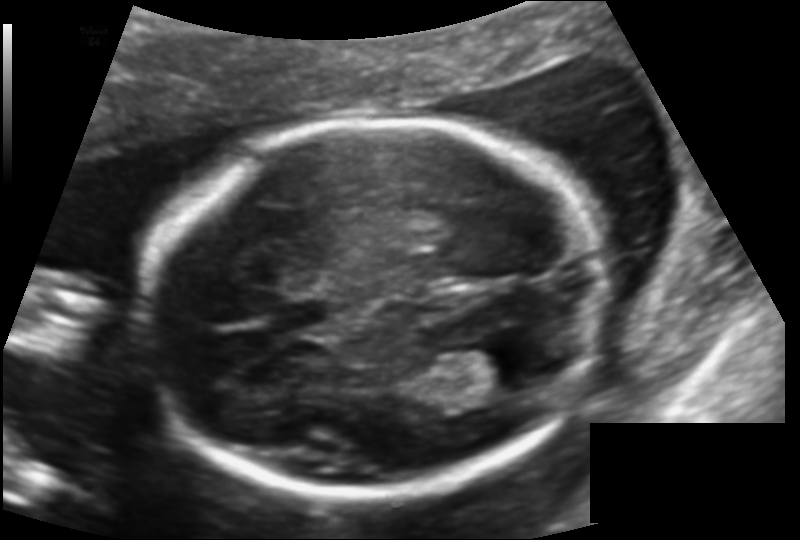
Fetal head ultrasound. Image width: 105.2 mm. Where is the lateral ventricle?

Lateral ventricle bounding box: [450,338,542,395]